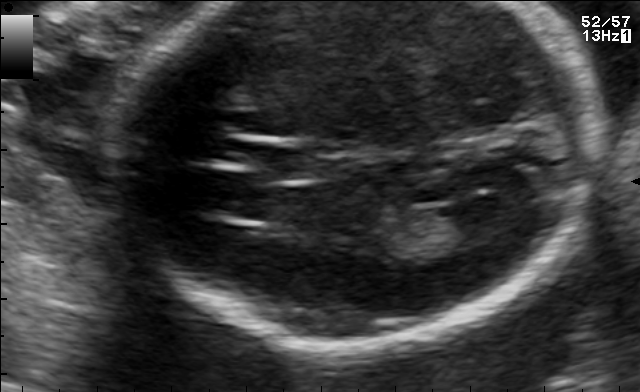
In this fetal brain, trans-ventricular plane, give the bounding box of the lateral ventricle.

[435,185,521,247]